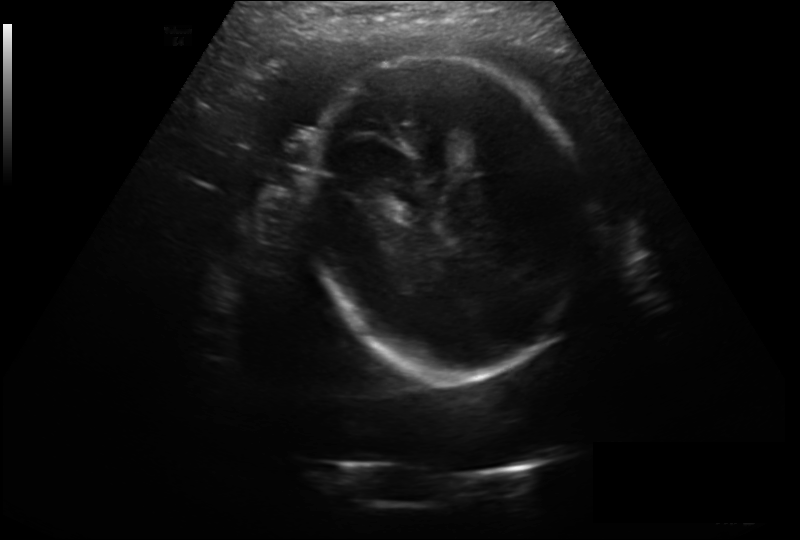
In this fetal head ultrasound, give the bounding box of the fetal head. Image width: 197.0 mm.

[308,58,589,379]